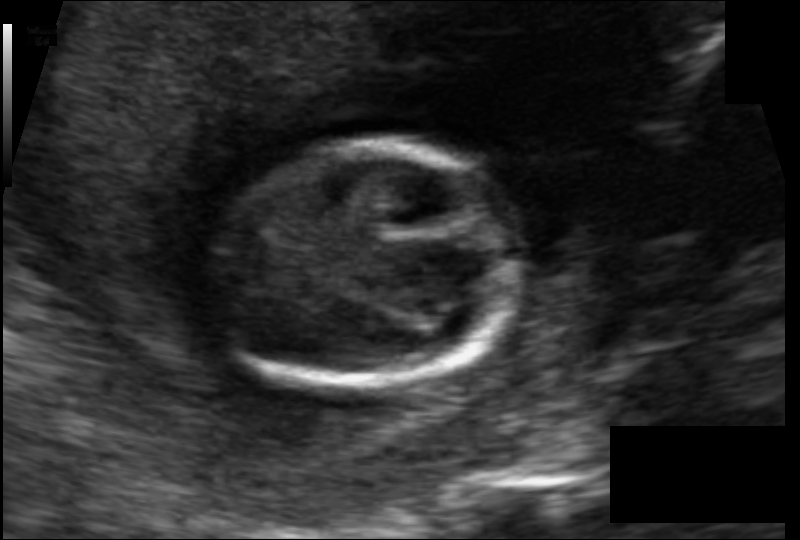
In this fetal head ultrasound, give the bounding box of the fetal head. Image width: 70.6 mm.

[213,146,514,386]